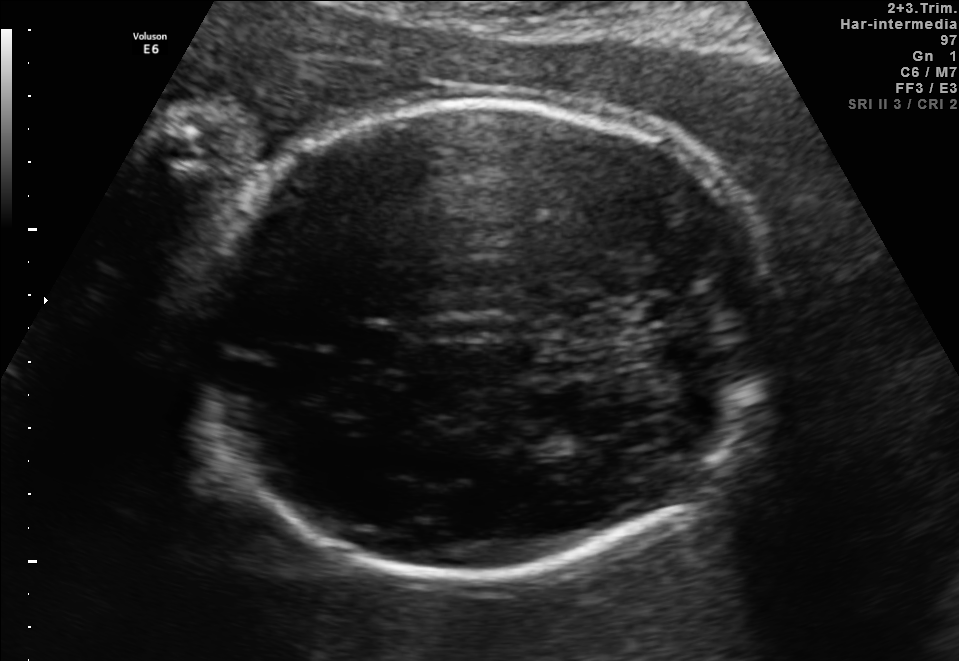
Identify the standard plane in this ultrasound image: fetal abdomen, fetal brain, fetal femur, fetal thorax, maternal cervix, or other. If it's fetal brain and one of the three standard brain planes (trans-thalamic, trans-cerebellum, trans-ventricular), name which.

Fetal brain (trans-thalamic plane)